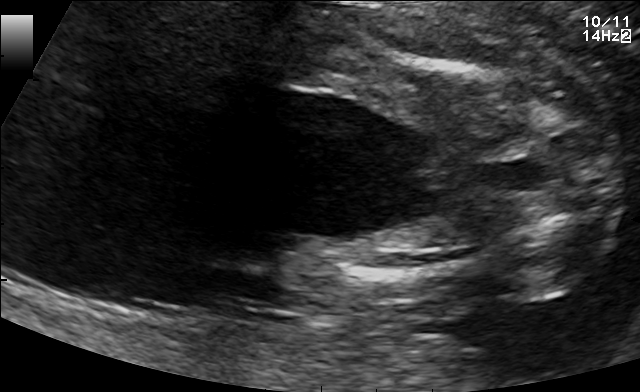
Which standard ultrasound plane is shown: fetal abdomen, fetal brain, fetal femur, fetal thorax, maternal cervix, or other? If it's fetal brain and one of the three standard brain planes (trans-thalamic, trans-cerebellum, trans-ventricular), name which.

Other